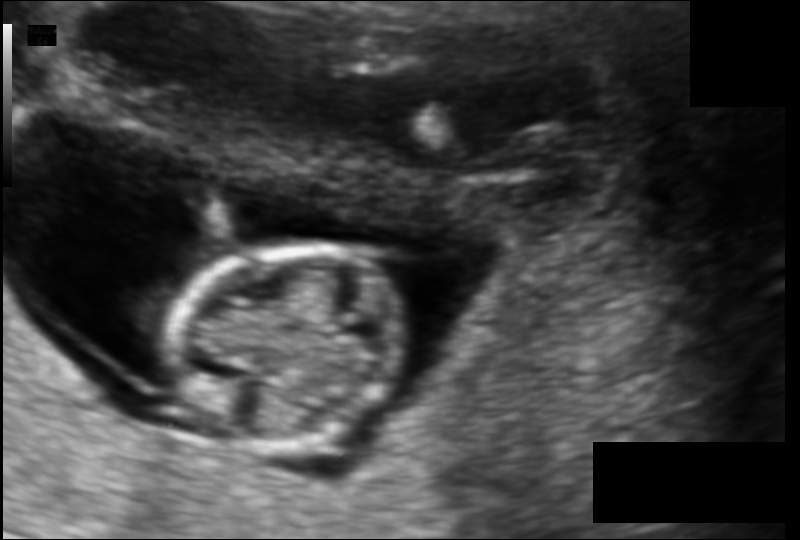
In this fetal head ultrasound, give bounding boxes for the head outline, cavum septum pellucidum (CSP), and lateral ventricle (LV), where visible. Image width: 83.9 mm.

Head: [165,244,405,443]